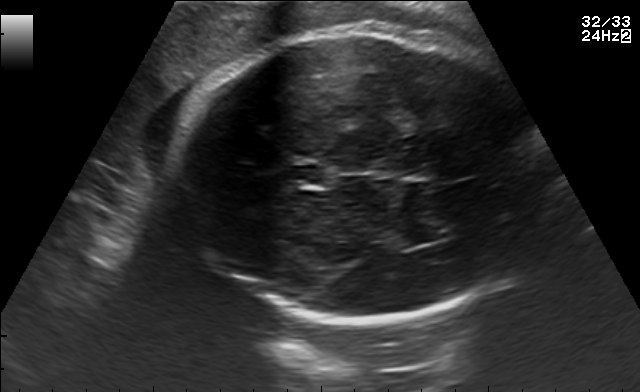
Fetal brain, trans-thalamic plane. Locate the cavum septum pellucidum.

CSP: [284,165,323,184]